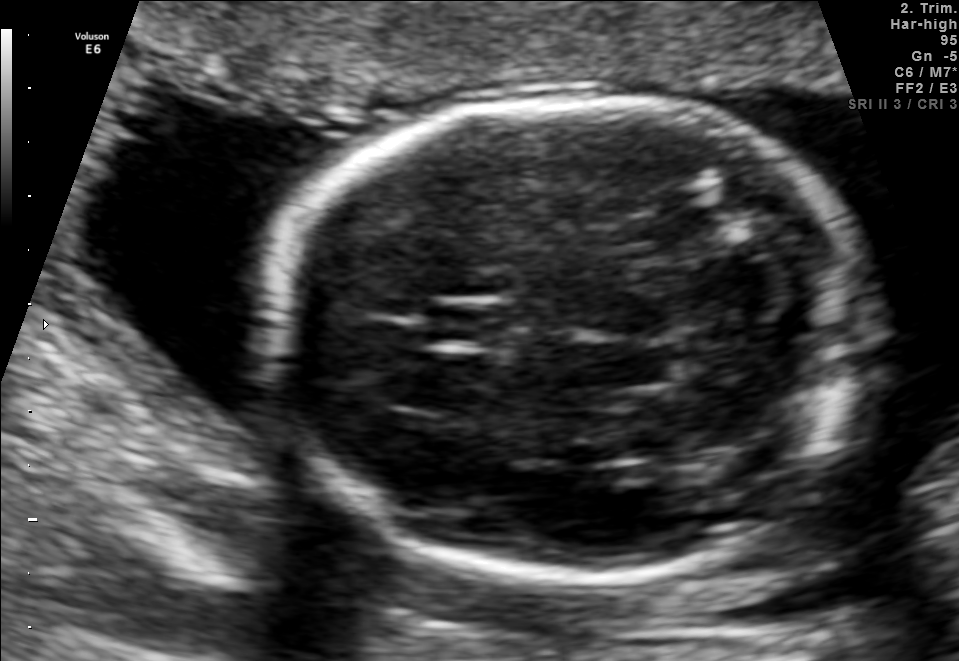
In this fetal brain, trans-cerebellum plane, give the bounding box of the fetal head.

[268,101,867,576]